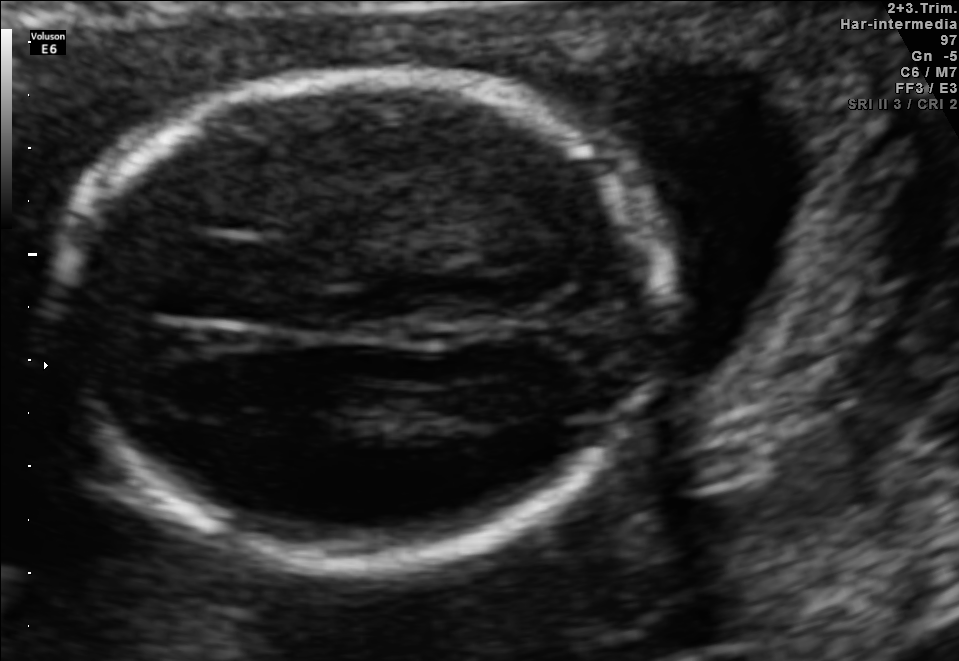
Fetal brain, trans-thalamic plane. Locate the fetal head and, if visible, the cavum septum pellucidum (CSP) and lateral ventricle (LV). Give bounding boxes as [x1,y1,x2,y2].

Head: [57,77,662,556]